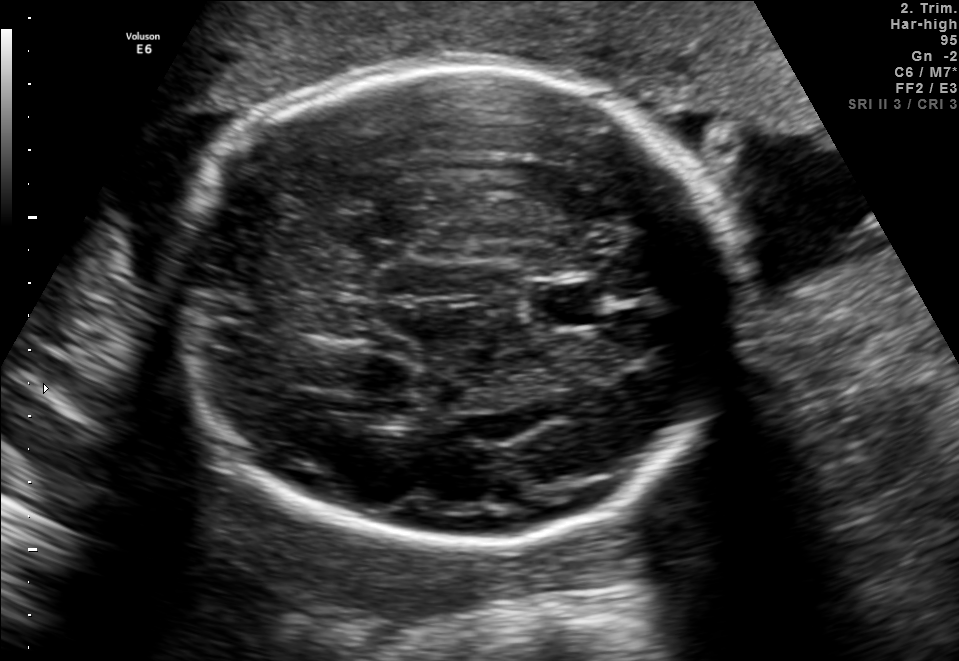
Fetal brain, trans-thalamic plane. Where is the cavum septum pellucidum?

CSP bounding box: [533,281,603,330]